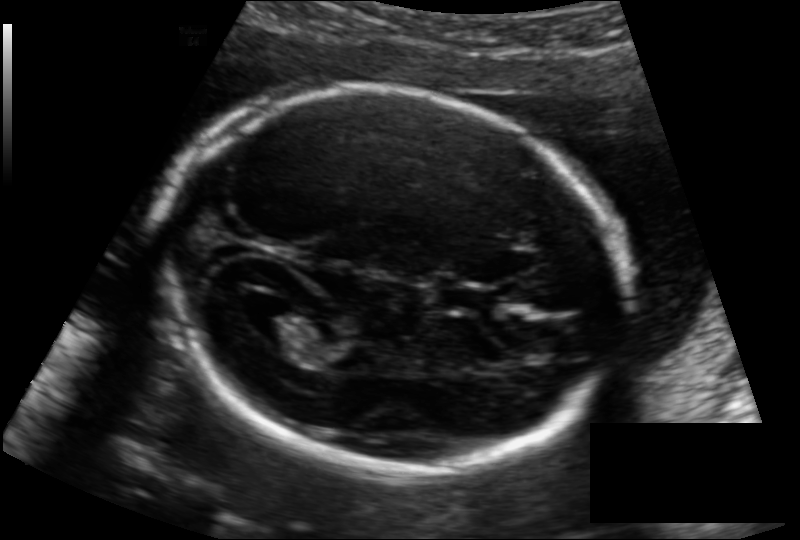
In this fetal head ultrasound, give bounding boxes for the head outline, cavum septum pellucidum (CSP), and lateral ventricle (LV), where visible. Image width: 106.5 mm.

Head: [162,89,625,472]
CSP: [439,283,499,315]
Lateral ventricle: [240,288,324,363]